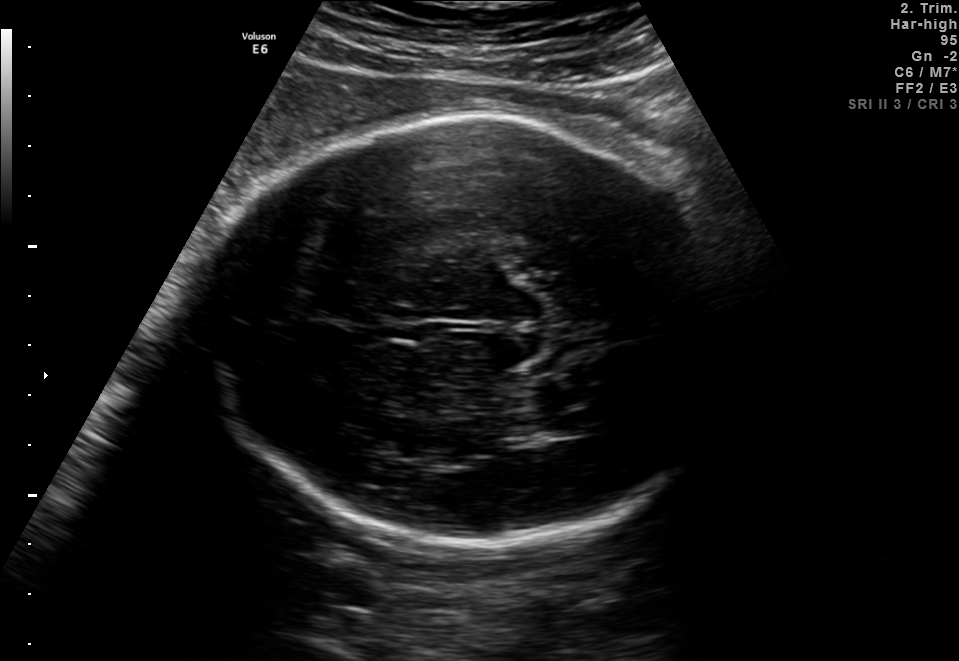
Fetal brain, trans-thalamic plane. Give [x1,y1,x2,y2] bounding boxes for each visible structure among: fetal head, CSP, LV.

Head: [203,115,738,546]
Lateral ventricle: [538,409,605,441]